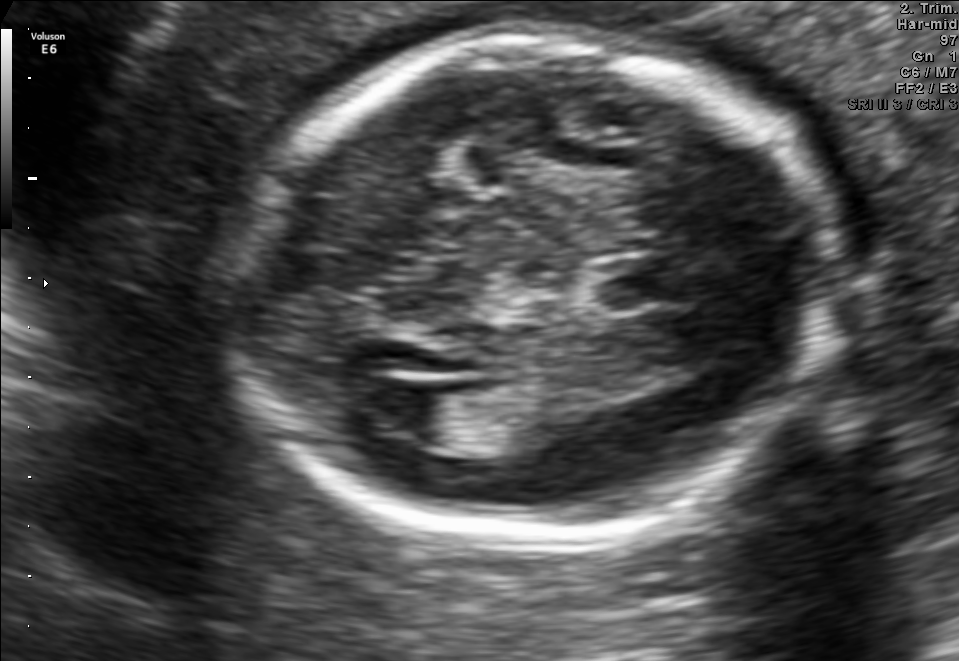
In this fetal brain, trans-ventricular plane, give the bounding box of the lateral ventricle.

[363,374,449,441]